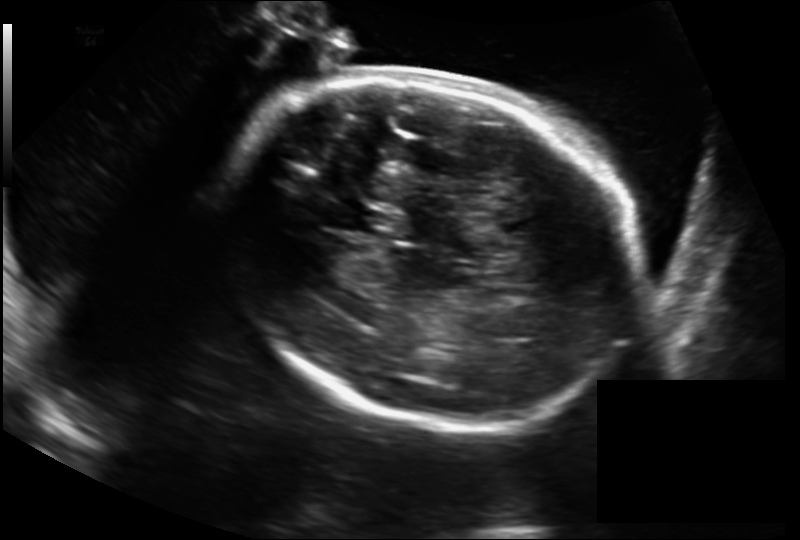
Measure the fetal head circumference shown in this ultrasound image. Image width: 169.0 mm.

Head circumference: 260.8 mm.